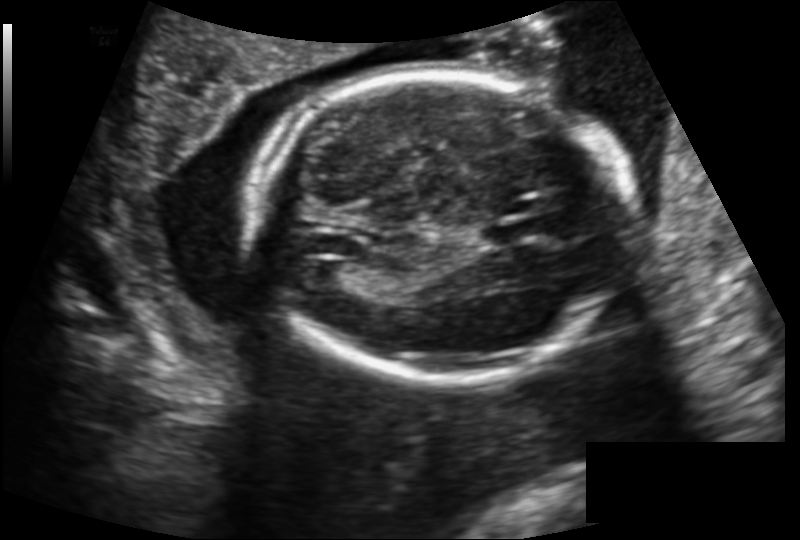
Fetal head ultrasound. Image width: 127.5 mm. Where is the cavum septum pellucidum?

CSP bounding box: [480,216,536,248]